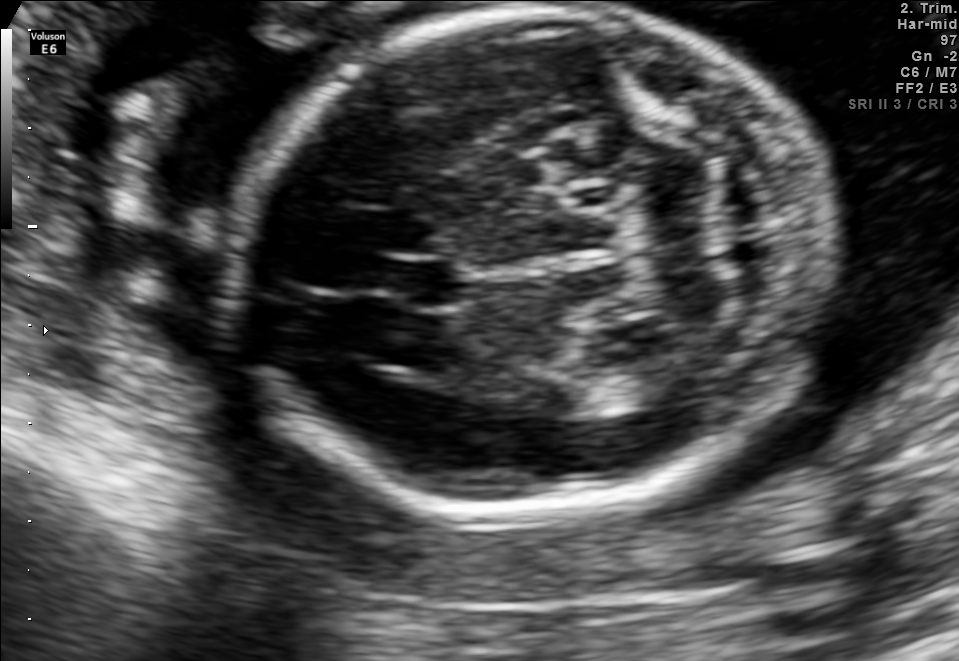
Fetal brain, trans-cerebellum plane. Locate the cavum septum pellucidum.

CSP: [392,253,463,313]